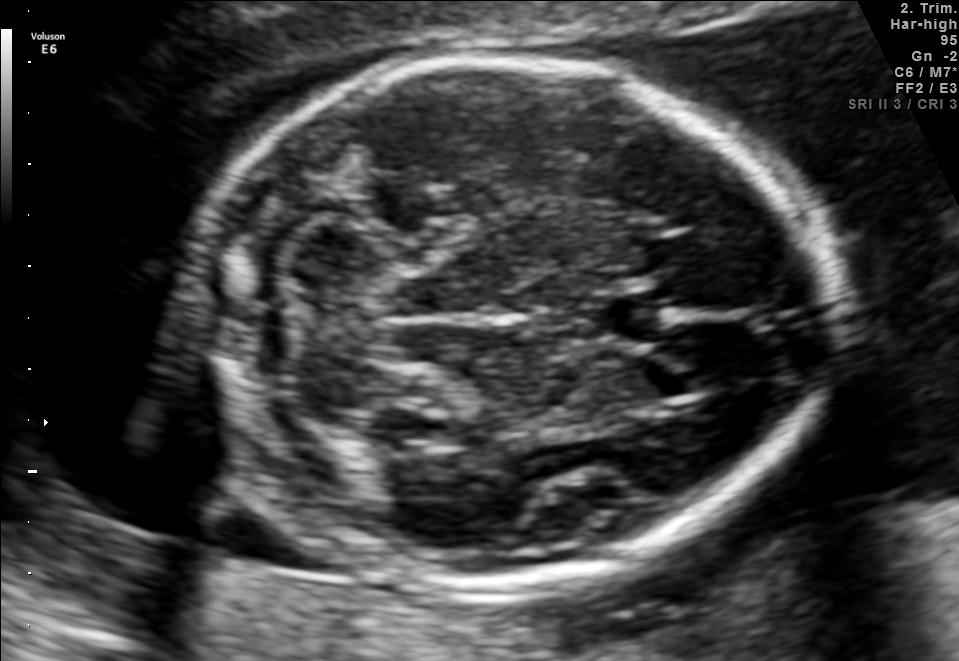
In this fetal brain, trans-cerebellum plane, give the bounding box of the fetal head.

[180,60,829,589]